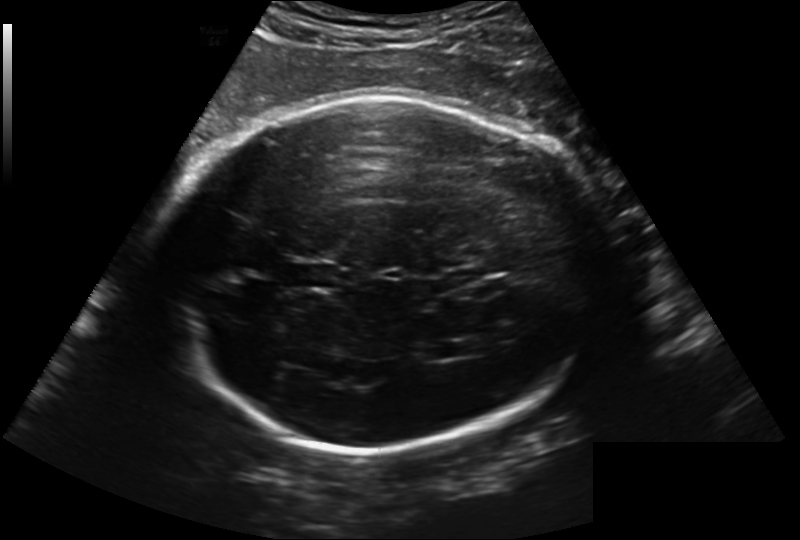
Estimate the fetal head circumference from this 2D ultrasound.

Head circumference: 301.3 mm (image width 192.7 mm).